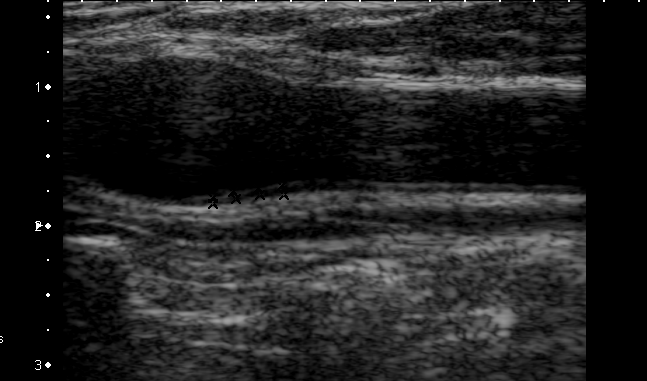
Classify this ultrasound image as one of these — fetal abdomen, fetal brain, fetal femur, fetal thorax, maternal cervix, or other. If it's fetal brain and one of the three standard brain planes (trans-thalamic, trans-cerebellum, trans-ventricular), name which.

Other